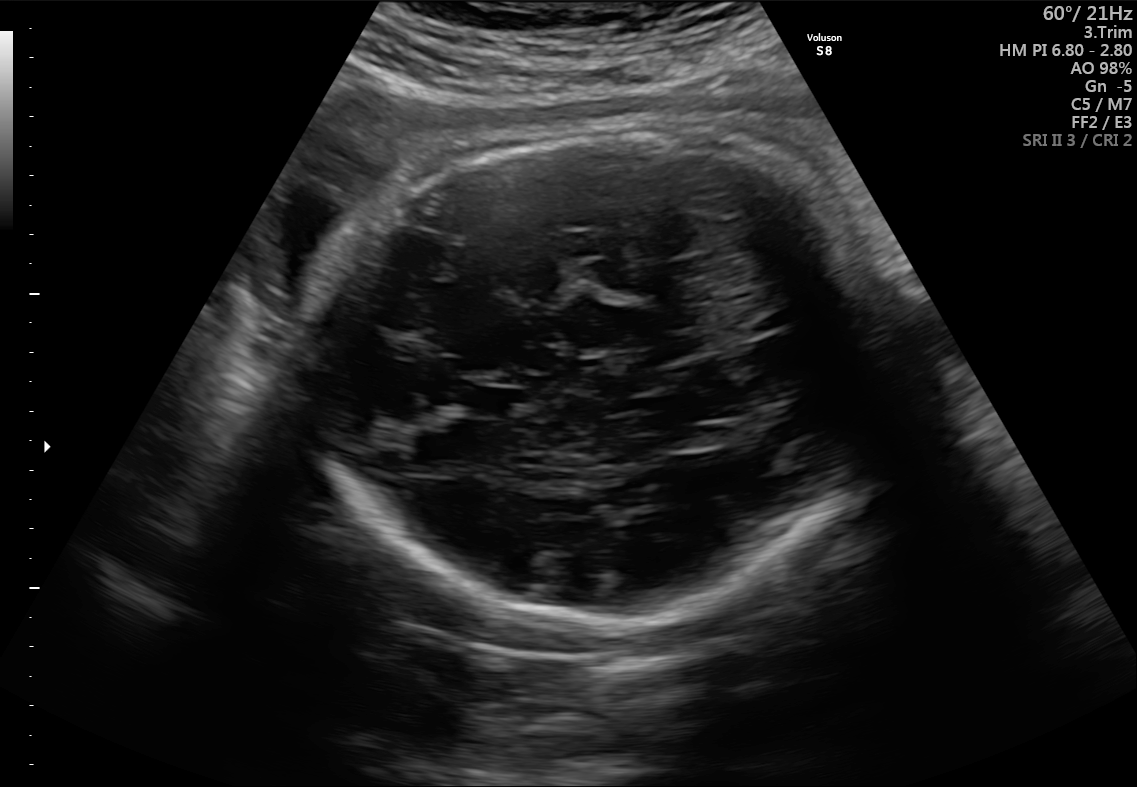
Fetal brain, trans-thalamic plane. Locate the fetal head.

Head: [313,131,890,623]